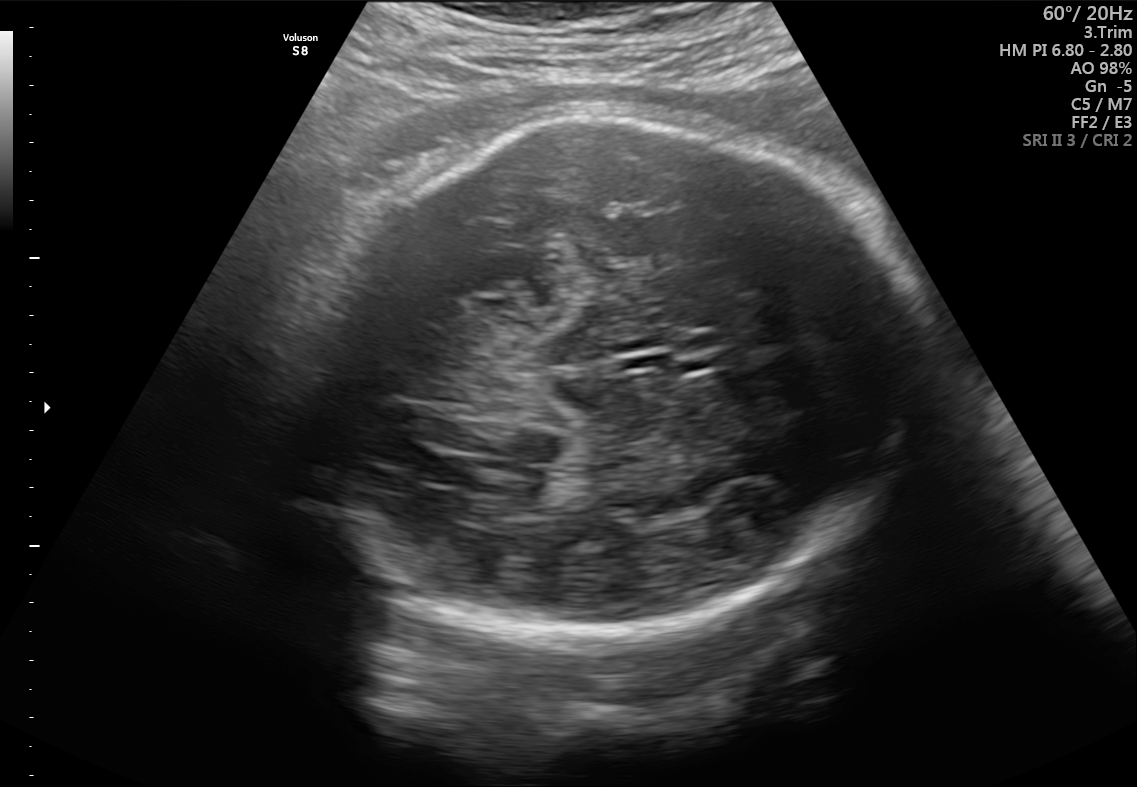
In this fetal brain, trans-thalamic plane, give the bounding box of the fetal head.

[292,110,931,639]